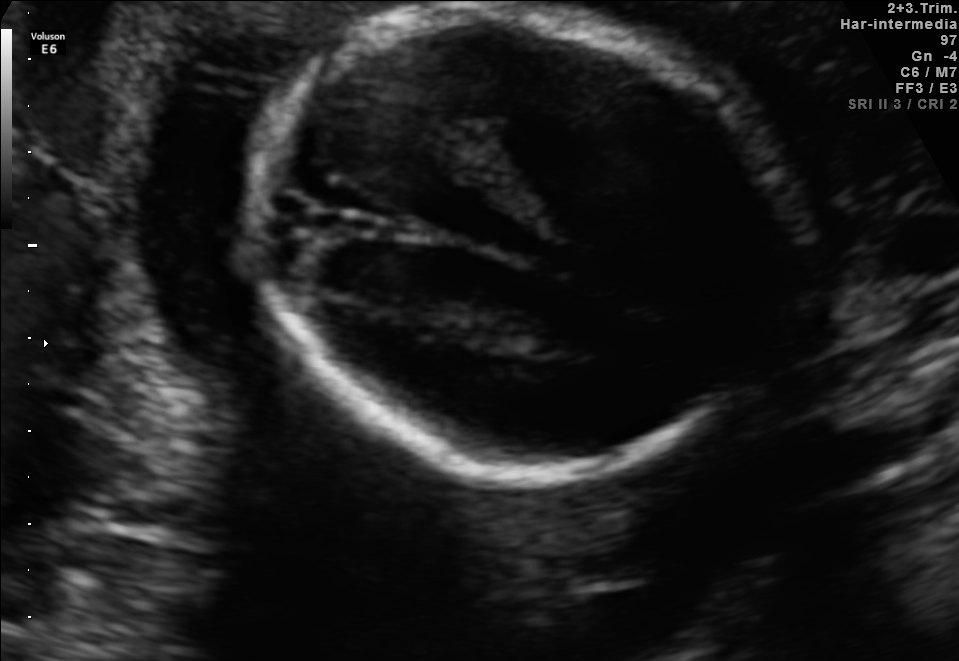
Fetal brain, trans-thalamic plane. Give [x1,y1,x2,y2] bounding boxes for each visible structure among: fetal head, CSP, LV.

Head: [253,11,804,474]